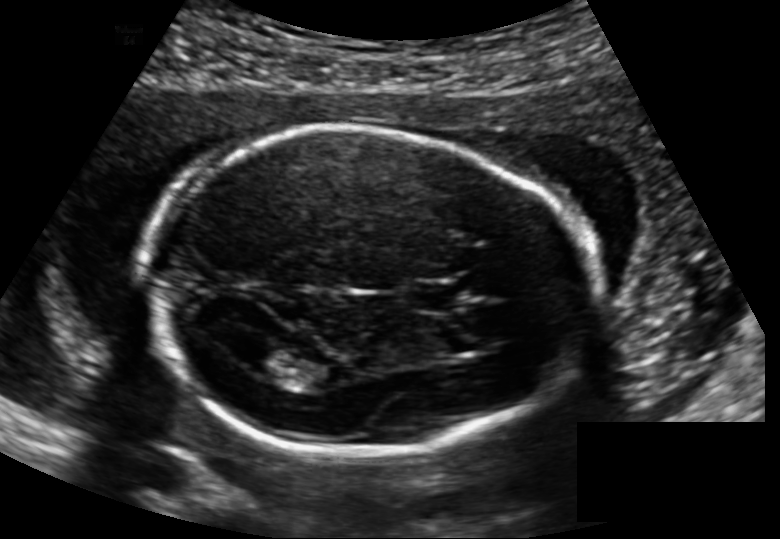
Estimate the fetal head circumference from this 2D ultrasound. Image width: 115.4 mm.

Head circumference: 185.6 mm.